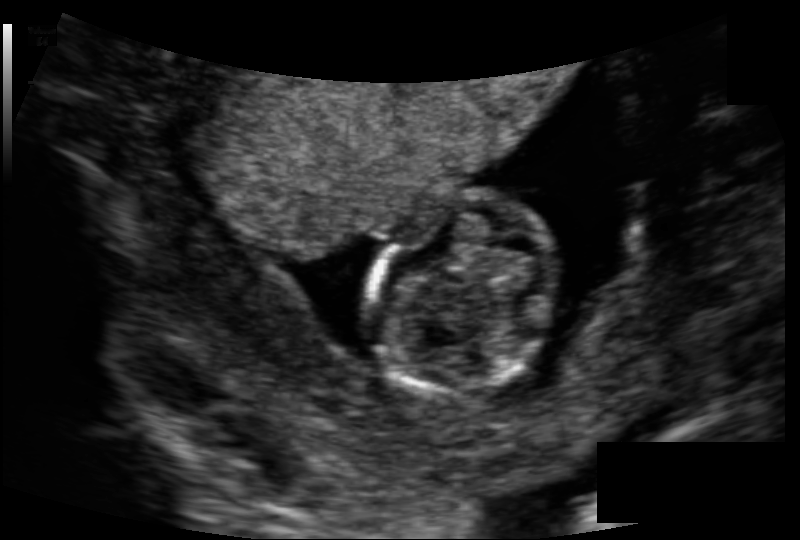
Fetal head ultrasound. Image width: 94.4 mm. Locate the fetal head.

Head: [371,193,561,391]